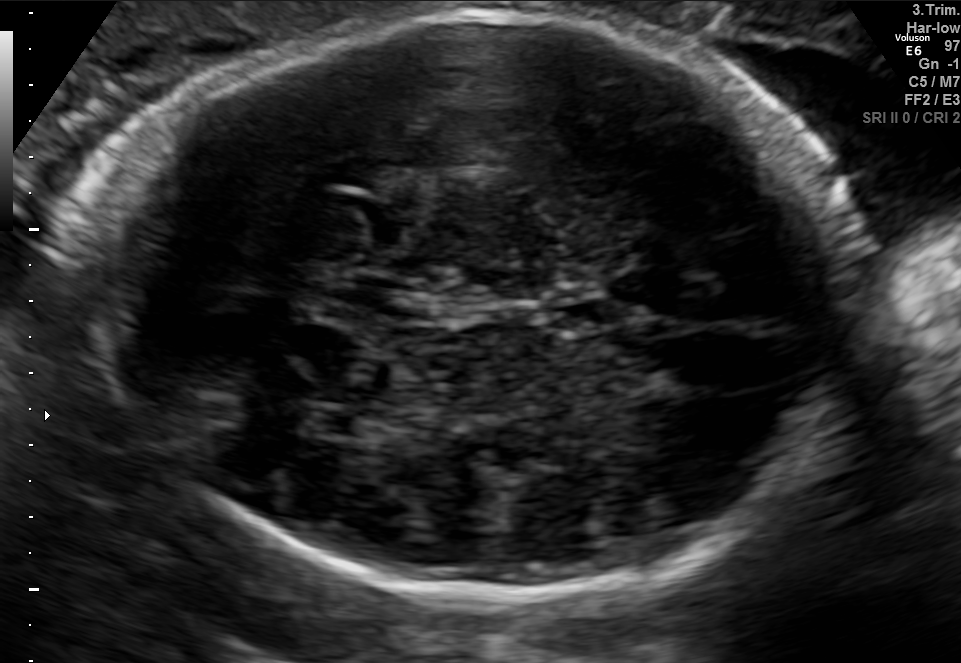
Fetal brain, trans-thalamic plane. Where is the fetal head?

Head bounding box: [76,14,853,593]